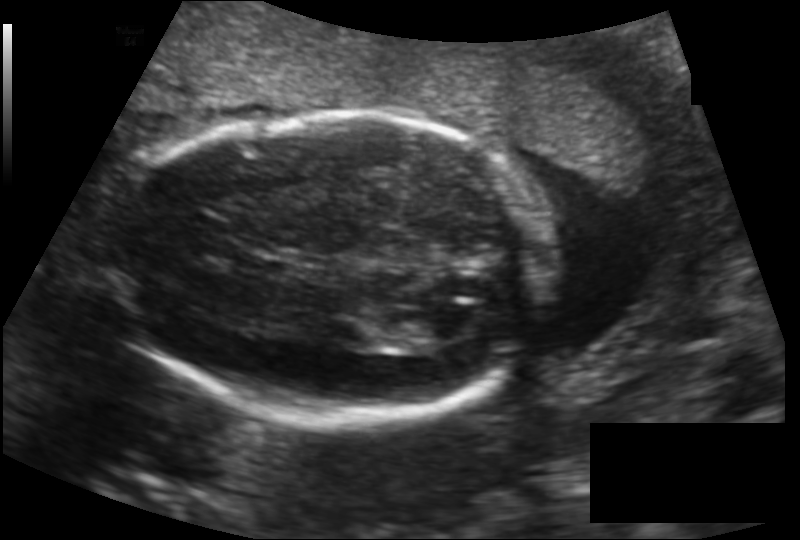
In this fetal head ultrasound, give bounding boxes for the head outline, cavum septum pellucidum (CSP), and lateral ventricle (LV), where visible. Image width: 116.6 mm.

Head: [125,111,548,427]
Lateral ventricle: [426,305,482,341]